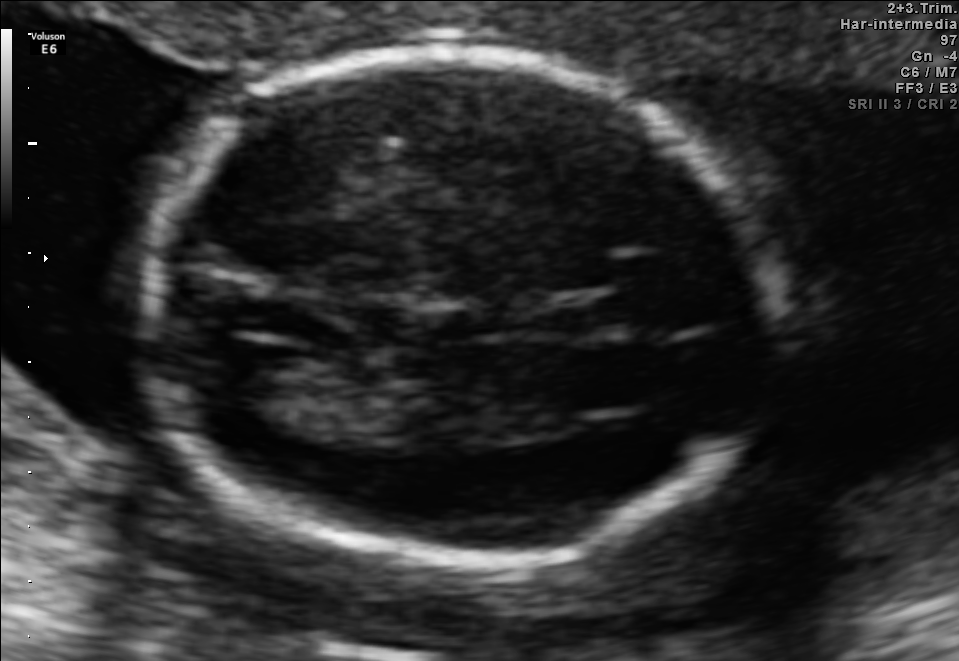
In this fetal brain, trans-ventricular plane, give the bounding box of the fetal head.

[124,44,797,579]